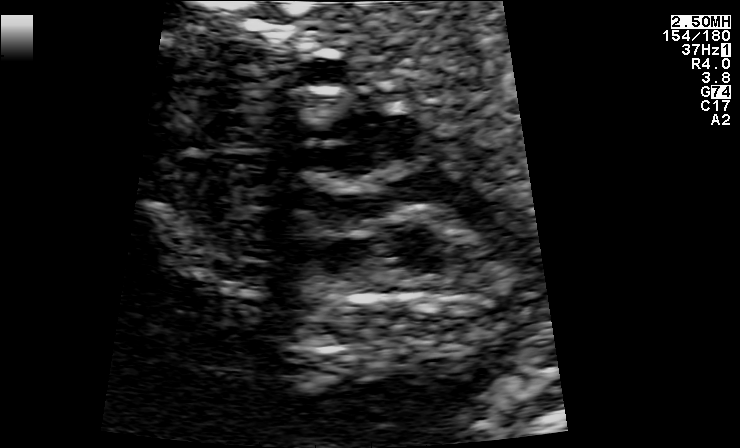
Identify the standard plane in this ultrasound image: fetal abdomen, fetal brain, fetal femur, fetal thorax, maternal cervix, or other. If it's fetal brain and one of the three standard brain planes (trans-thalamic, trans-cerebellum, trans-ventricular), name which.

Other